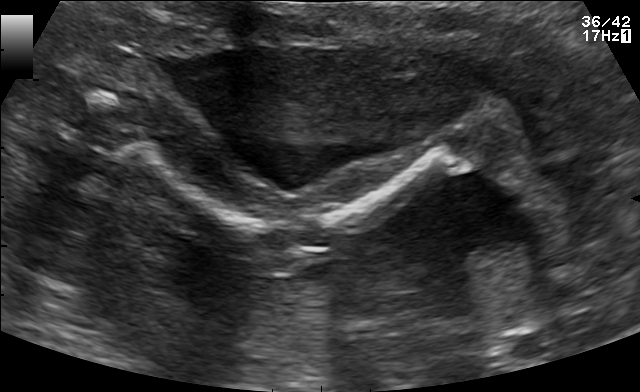
Classify this ultrasound image as one of these — fetal abdomen, fetal brain, fetal femur, fetal thorax, maternal cervix, or other. If it's fetal brain and one of the three standard brain planes (trans-thalamic, trans-cerebellum, trans-ventricular), name which.

Fetal femur